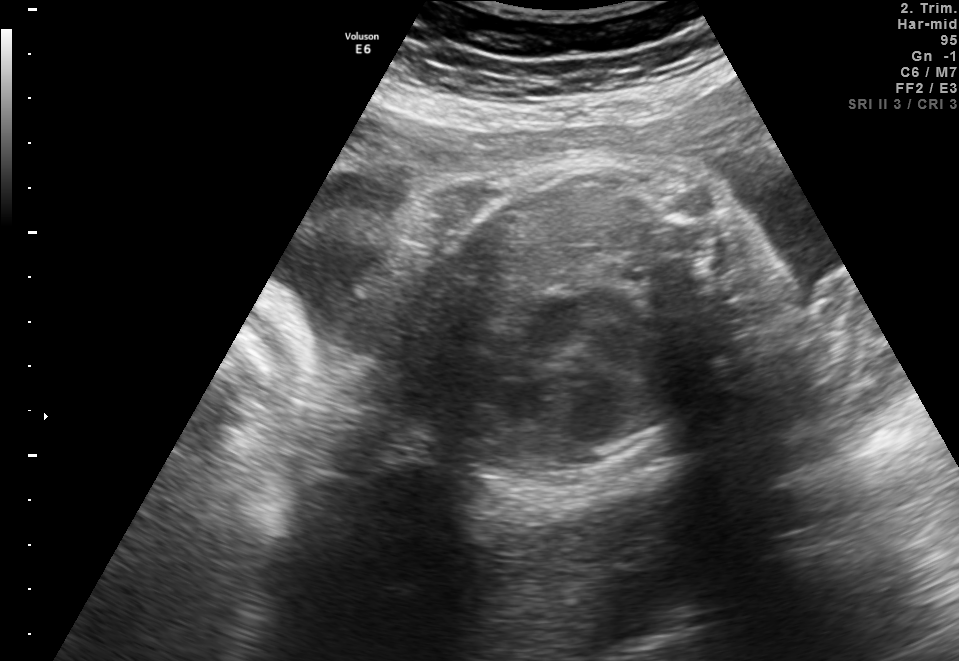
Which standard ultrasound plane is shown: fetal abdomen, fetal brain, fetal femur, fetal thorax, maternal cervix, or other? If it's fetal brain and one of the three standard brain planes (trans-thalamic, trans-cerebellum, trans-ventricular), name which.

Fetal thorax